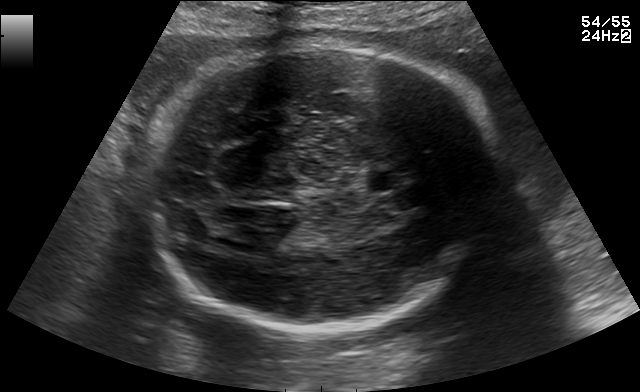
In this fetal brain, trans-thalamic plane, give the bounding box of the fetal head.

[138,46,507,325]